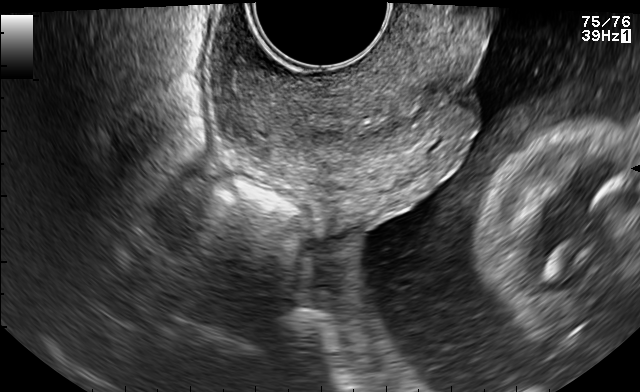
Identify the standard plane in this ultrasound image: fetal abdomen, fetal brain, fetal femur, fetal thorax, maternal cervix, or other. If it's fetal brain and one of the three standard brain planes (trans-thalamic, trans-cerebellum, trans-ventricular), name which.

Maternal cervix